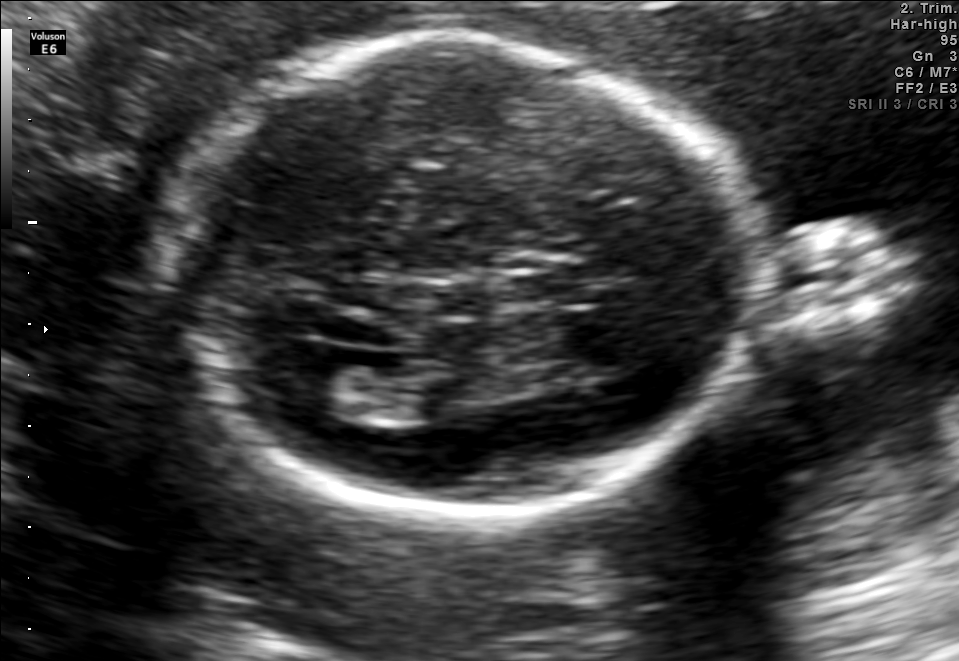
In this fetal brain, trans-ventricular plane, give bounding boxes for the head outline, cavum septum pellucidum (CSP), and lateral ventricle (LV), where visible.

Head: [154,32,769,521]
CSP: [509,261,590,305]
Lateral ventricle: [256,341,362,417]